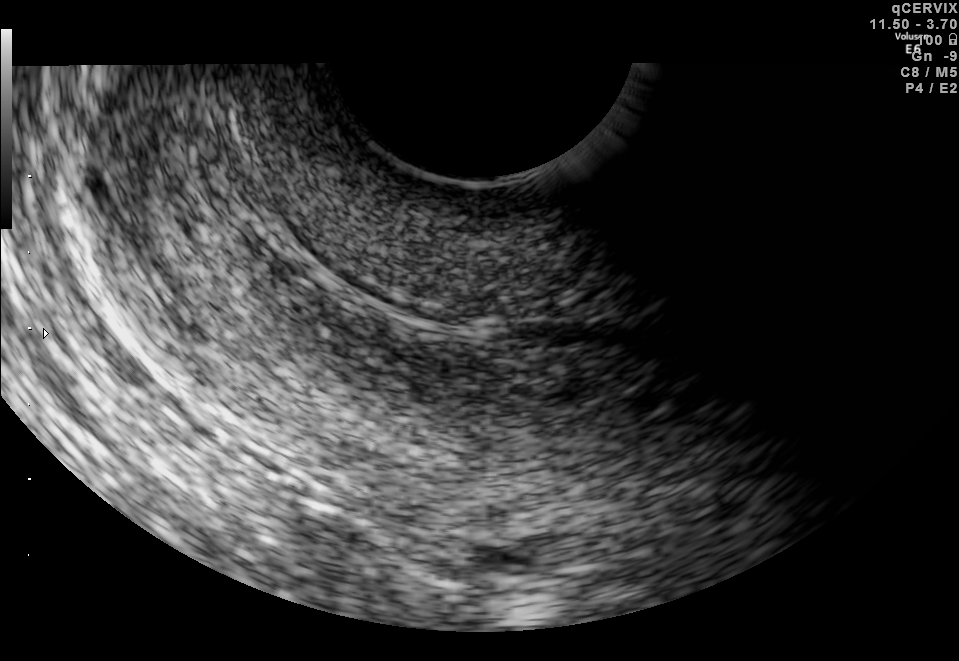
Classify this ultrasound image as one of these — fetal abdomen, fetal brain, fetal femur, fetal thorax, maternal cervix, or other. If it's fetal brain and one of the three standard brain planes (trans-thalamic, trans-cerebellum, trans-ventricular), name which.

Maternal cervix